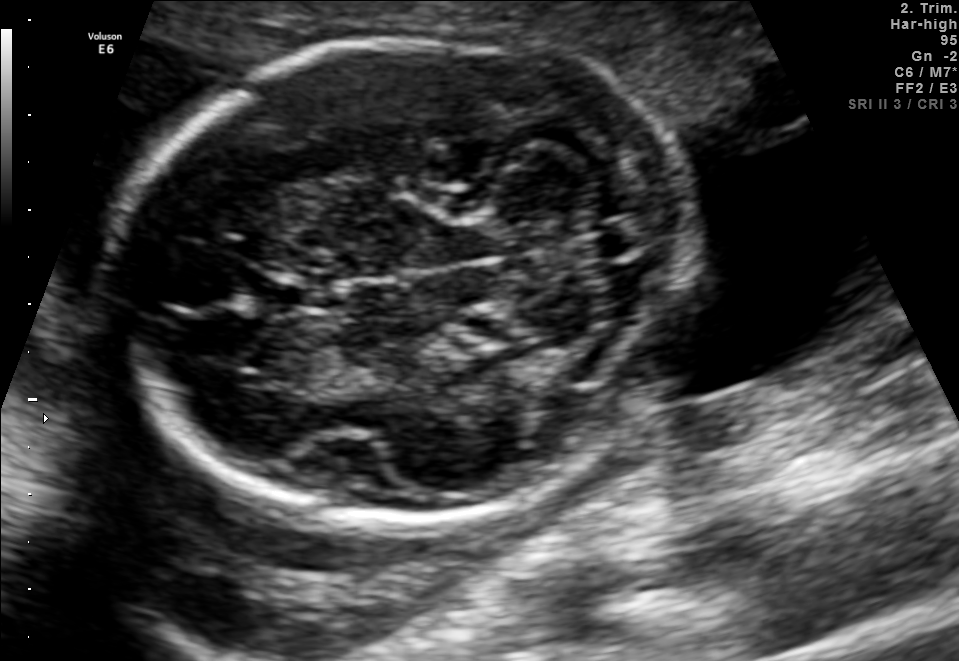
Fetal brain, trans-cerebellum plane. Locate the fetal head and, if visible, the cavum septum pellucidum (CSP) and lateral ventricle (LV). Give bounding boxes as [x1,y1,x2,y2].

Head: [117,38,682,527]
CSP: [270,282,326,314]